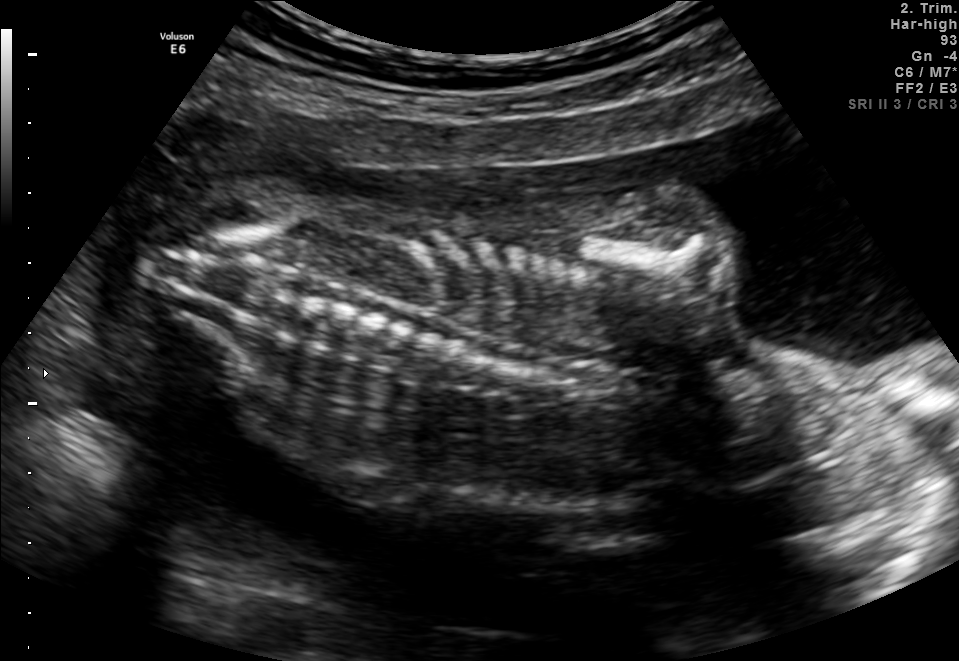
Which standard ultrasound plane is shown: fetal abdomen, fetal brain, fetal femur, fetal thorax, maternal cervix, or other? If it's fetal brain and one of the three standard brain planes (trans-thalamic, trans-cerebellum, trans-ventricular), name which.

Other